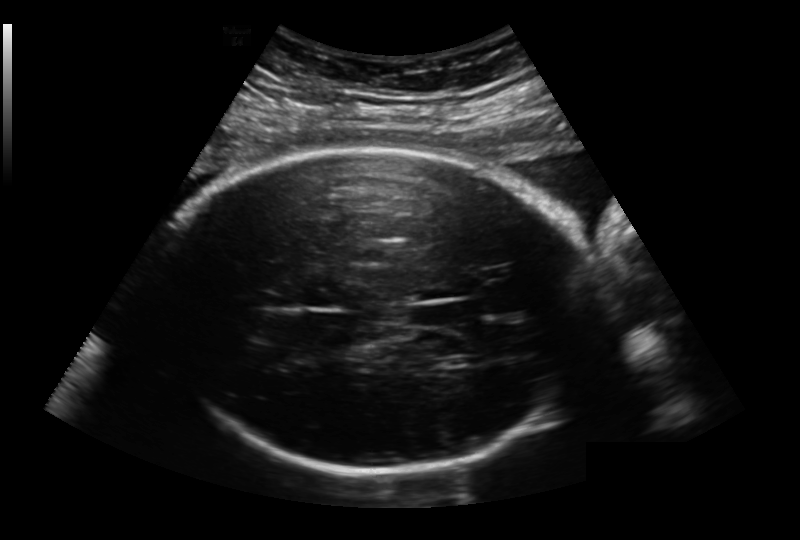
Fetal head ultrasound. Image width: 188.7 mm. Give [x1,y1,x2,y2] bounding boxes for each visible structure among: fetal head, CSP, LV.

Head: [147,150,598,473]